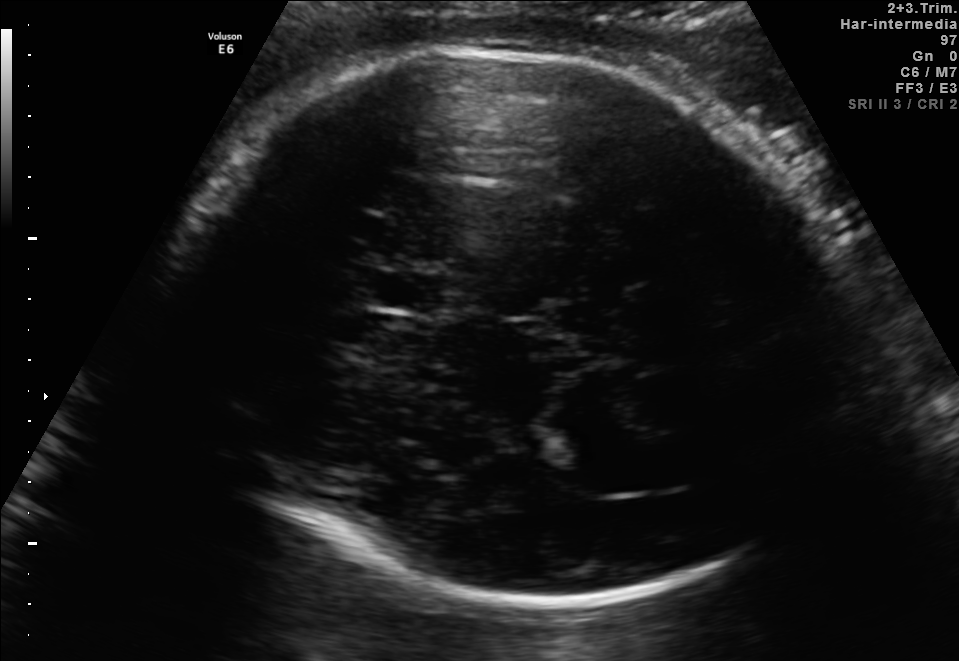
Fetal brain, trans-thalamic plane. Where is the lateral ventricle?

Lateral ventricle bounding box: [560,442,680,499]